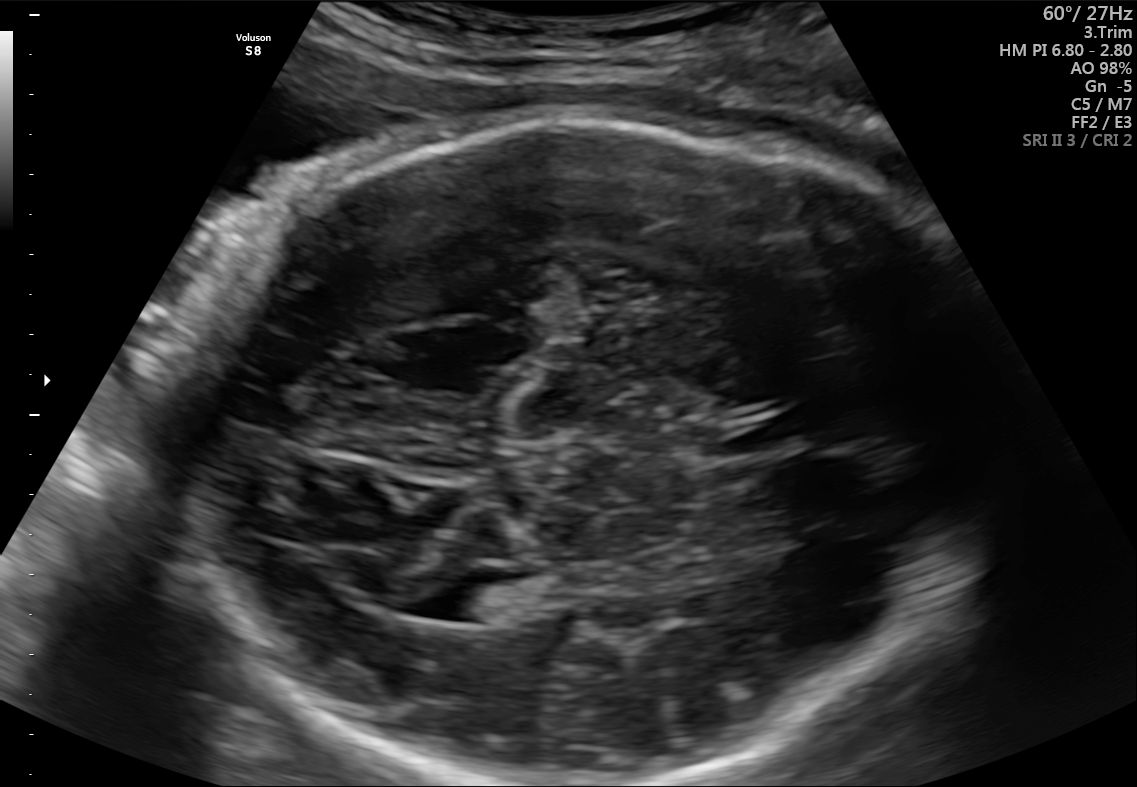
Fetal brain, trans-thalamic plane. Where is the lateral ventricle?

Lateral ventricle bounding box: [416,563,526,633]